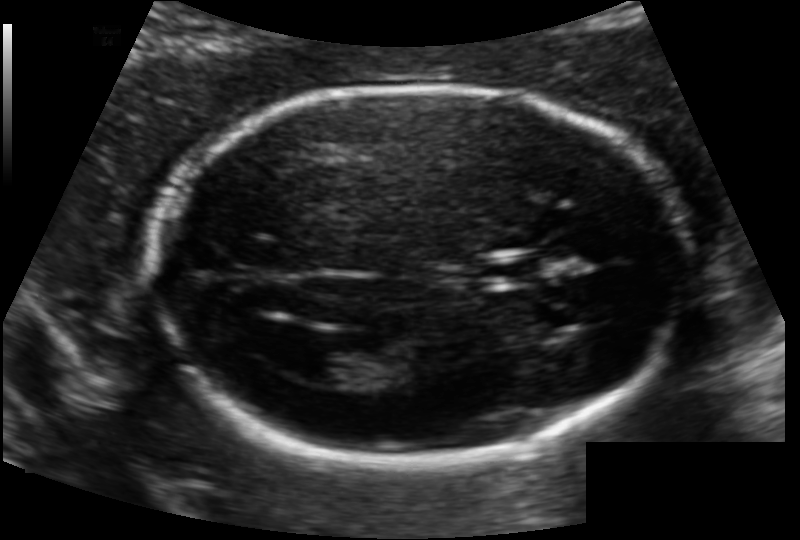
Fetal head ultrasound. Image width: 94.1 mm. Give [x1,y1,x2,y2] bounding boxes for each visible structure among: fetal head, CSP, LV.

Head: [150,86,688,457]
CSP: [477,252,544,287]
Lateral ventricle: [294,345,364,387]